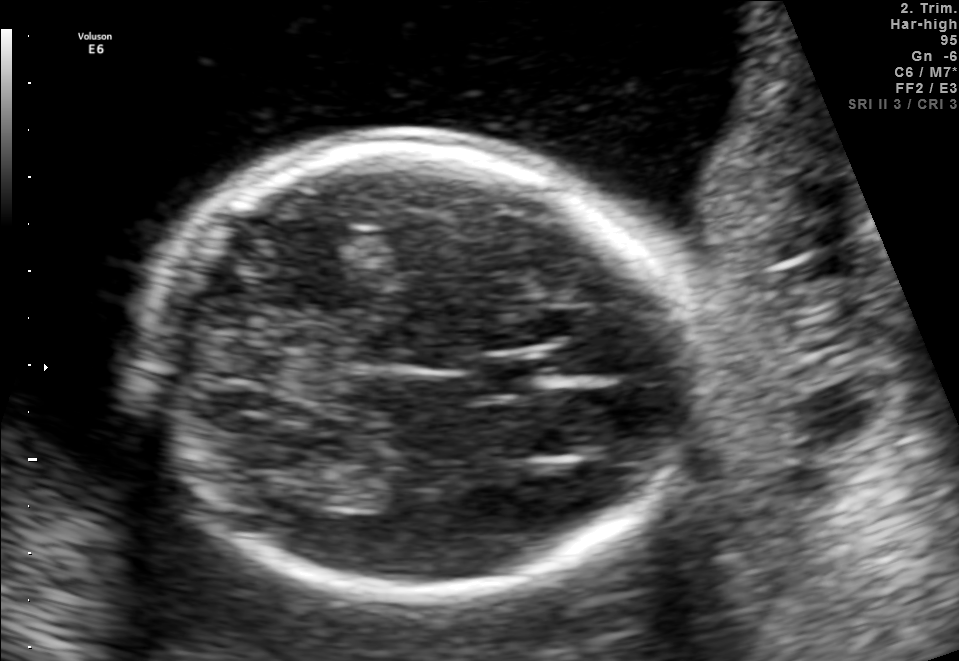
Fetal brain, trans-thalamic plane. Locate the fetal head.

Head: [143,143,692,592]